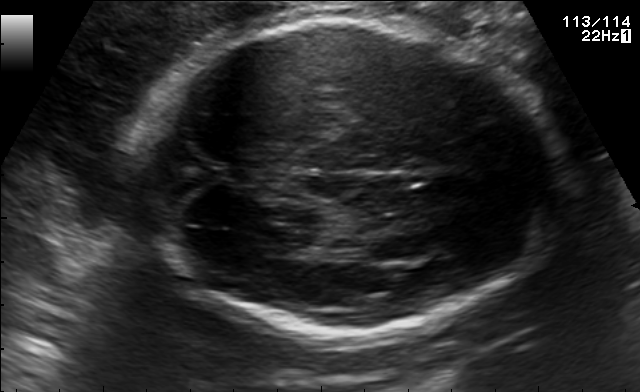
Fetal brain, trans-thalamic plane. Give [x1,y1,x2,y2] bounding boxes for each visible structure among: fetal head, CSP, LV.

Head: [131,18,577,336]